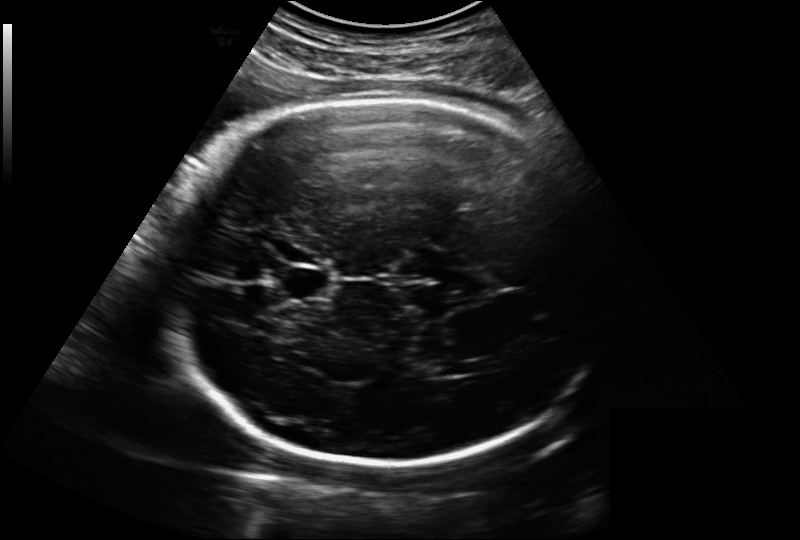
What is the fetal head circumference? Image width is 176.5 mm.

291.4 mm